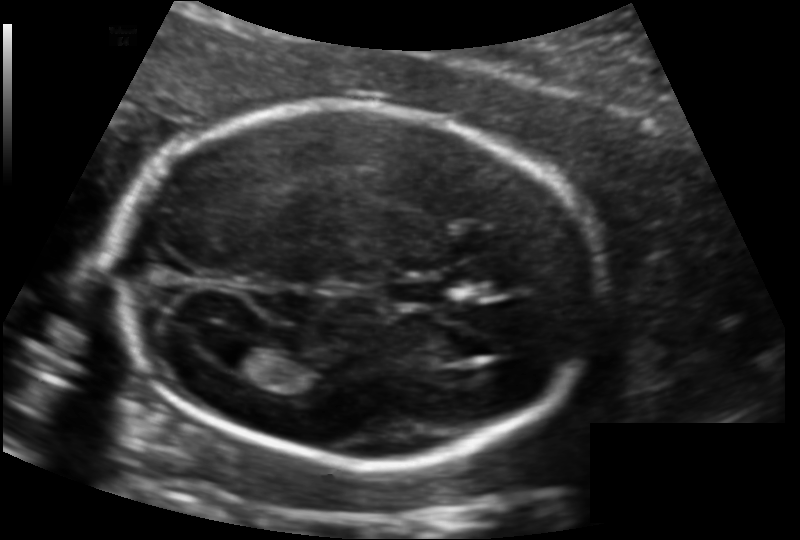
Estimate the fetal head circumference from this 2D ultrasound.

Head circumference: 183.8 mm (image width 107.1 mm).